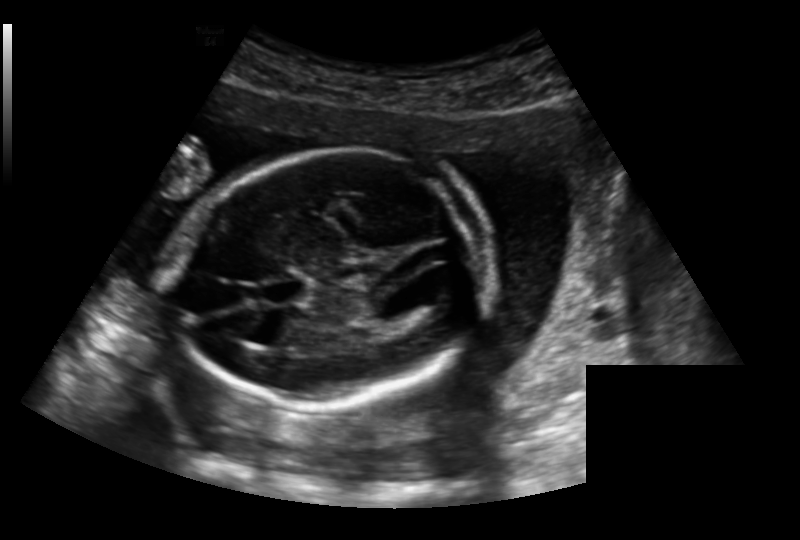
Fetal head ultrasound. Image width: 152.5 mm. Where is the lateral ventricle?

Lateral ventricle bounding box: [404,262,461,306]